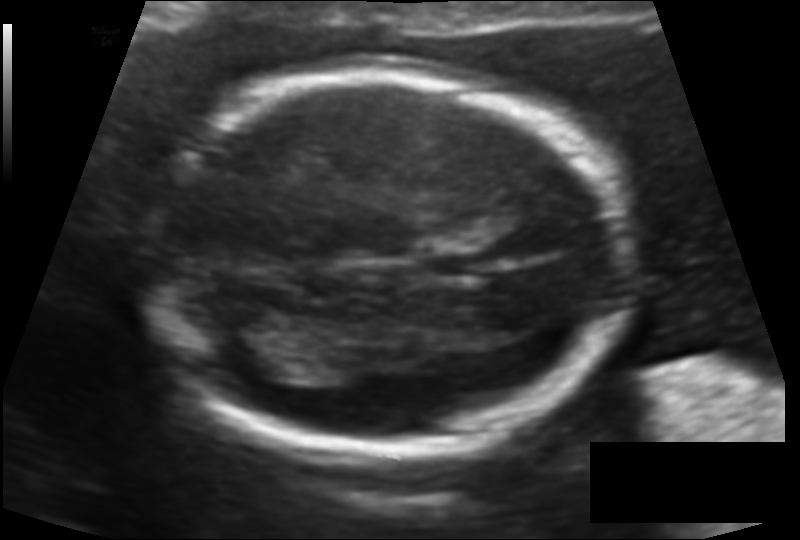
Fetal head ultrasound. Image width: 92.6 mm. Locate the lateral ventricle.

Lateral ventricle: [203,303,308,382]